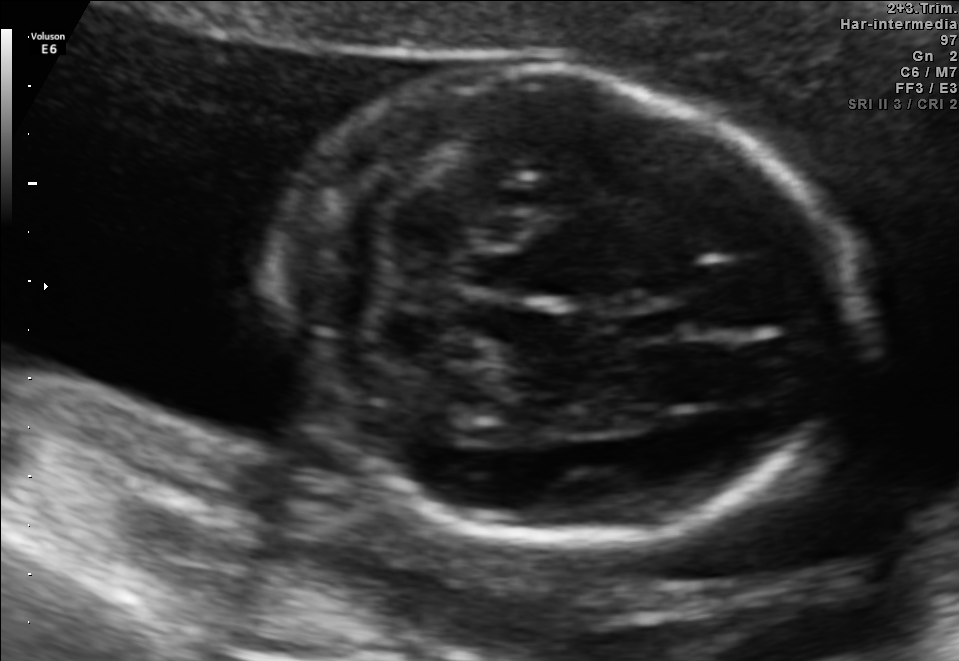
Fetal brain, trans-cerebellum plane. Locate the fetal head.

Head: [271,68,858,529]